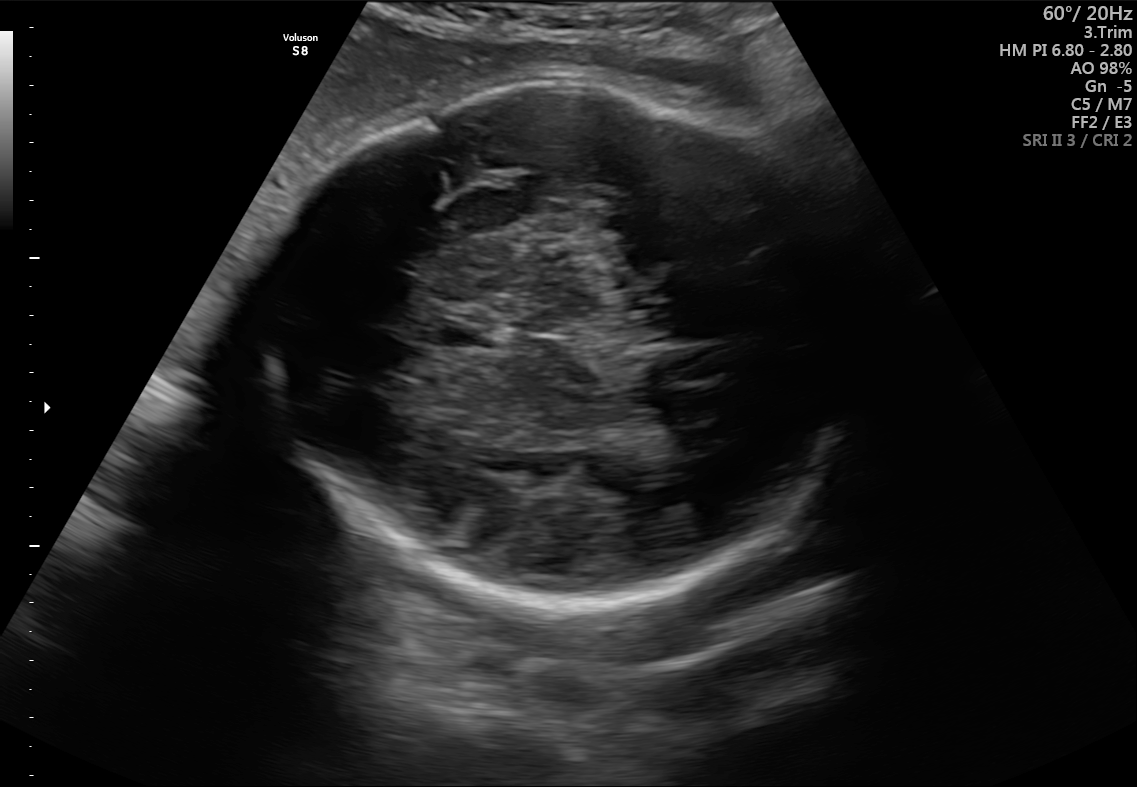
Fetal brain, trans-thalamic plane. Where is the cavum septum pellucidum?

CSP bounding box: [434,313,496,349]